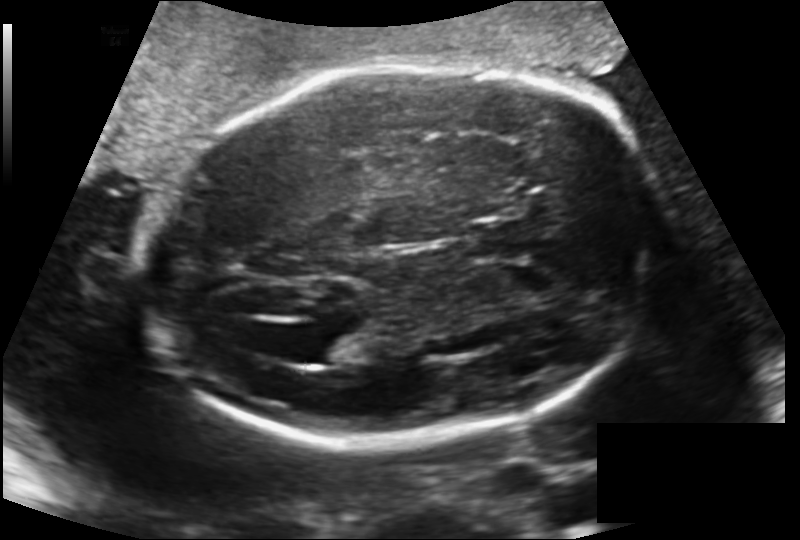
In this fetal head ultrasound, give the bounding box of the cavum septum pellucidum. Image width: 136.0 mm.

[467,216,534,262]